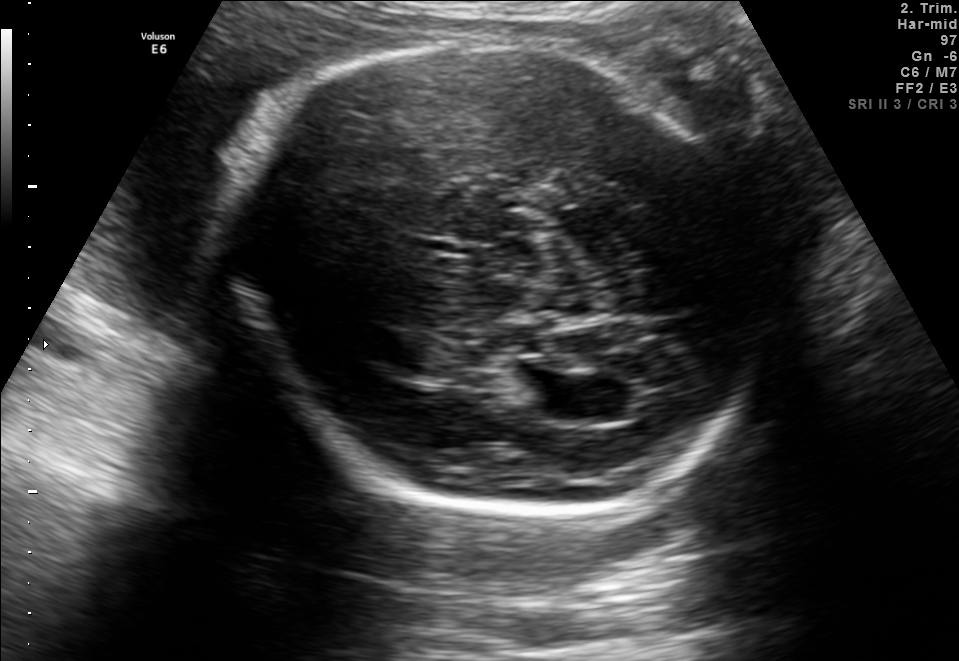
Fetal brain, trans-ventricular plane. Locate the fetal head and, if visible, the cavum septum pellucidum (CSP) and lateral ventricle (LV). Give bounding boxes as [x1,y1,x2,y2].

Head: [228,28,775,525]
Lateral ventricle: [511,370,587,422]